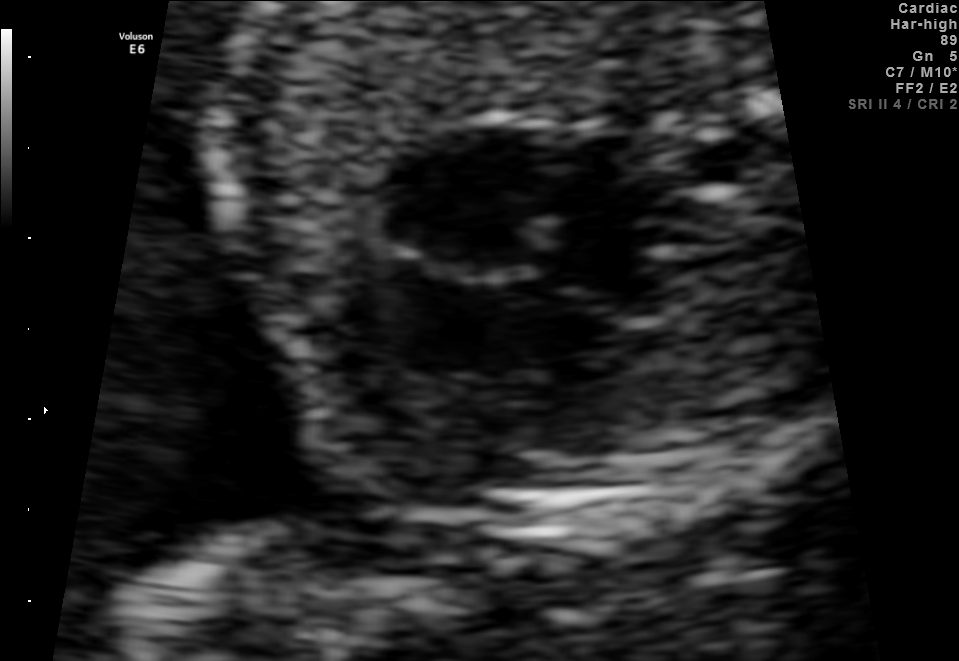
Identify the standard plane in this ultrasound image: fetal abdomen, fetal brain, fetal femur, fetal thorax, maternal cervix, or other. If it's fetal brain and one of the three standard brain planes (trans-thalamic, trans-cerebellum, trans-ventricular), name which.

Fetal thorax